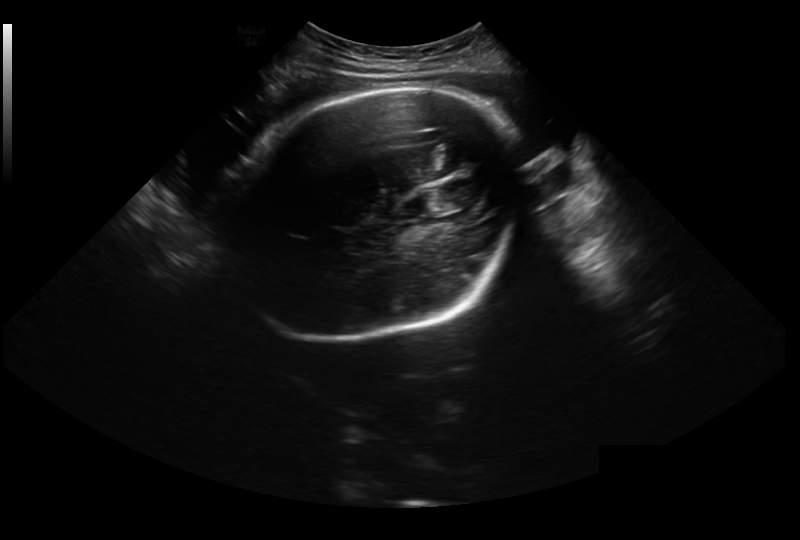
Estimate the fetal head circumference from this 2D ultrasound. Image width: 260.9 mm.

Head circumference: 296.8 mm.